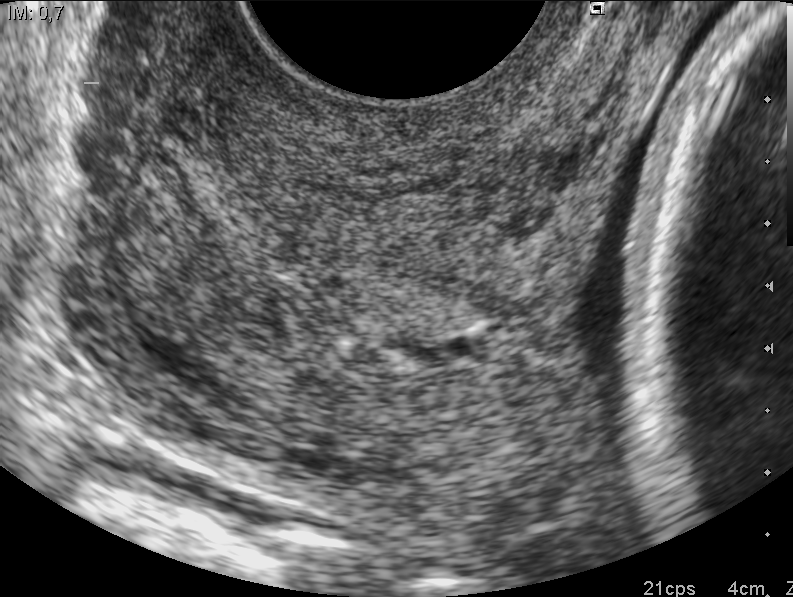
Classify this ultrasound image as one of these — fetal abdomen, fetal brain, fetal femur, fetal thorax, maternal cervix, or other. If it's fetal brain and one of the three standard brain planes (trans-thalamic, trans-cerebellum, trans-ventricular), name which.

Maternal cervix